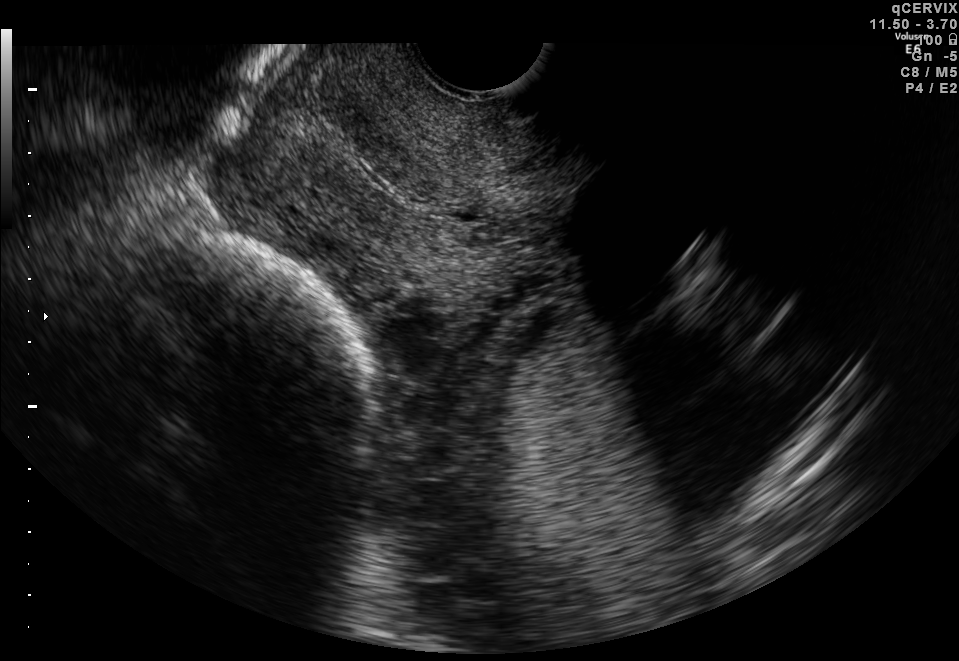
Which standard ultrasound plane is shown: fetal abdomen, fetal brain, fetal femur, fetal thorax, maternal cervix, or other? If it's fetal brain and one of the three standard brain planes (trans-thalamic, trans-cerebellum, trans-ventricular), name which.

Maternal cervix